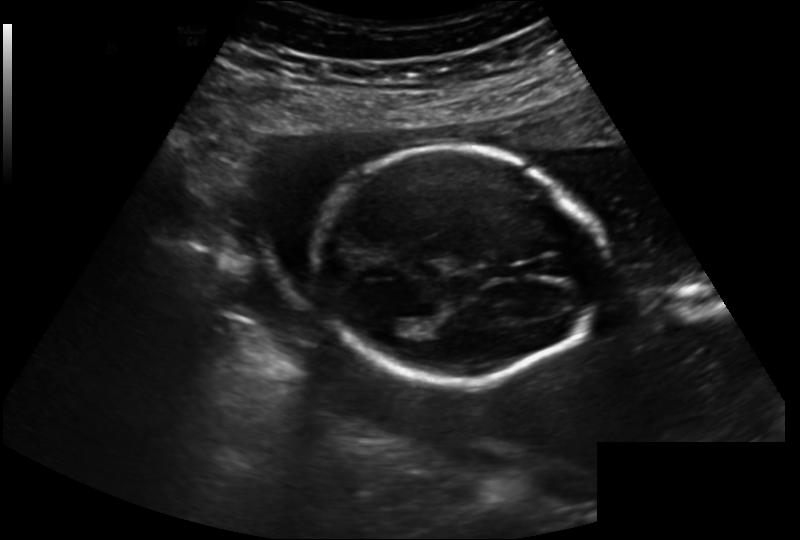
Estimate the fetal head circumference from this 2D ultrasound.

Head circumference: 174.1 mm (image width 161.6 mm).